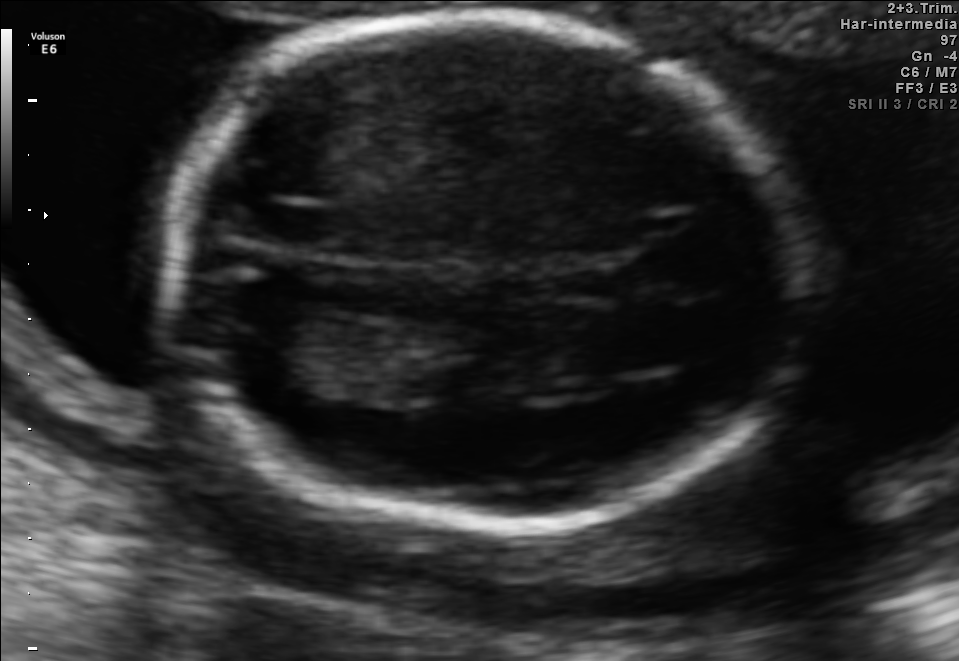
In this fetal brain, trans-thalamic plane, give the bounding box of the fetal head.

[169,16,808,531]